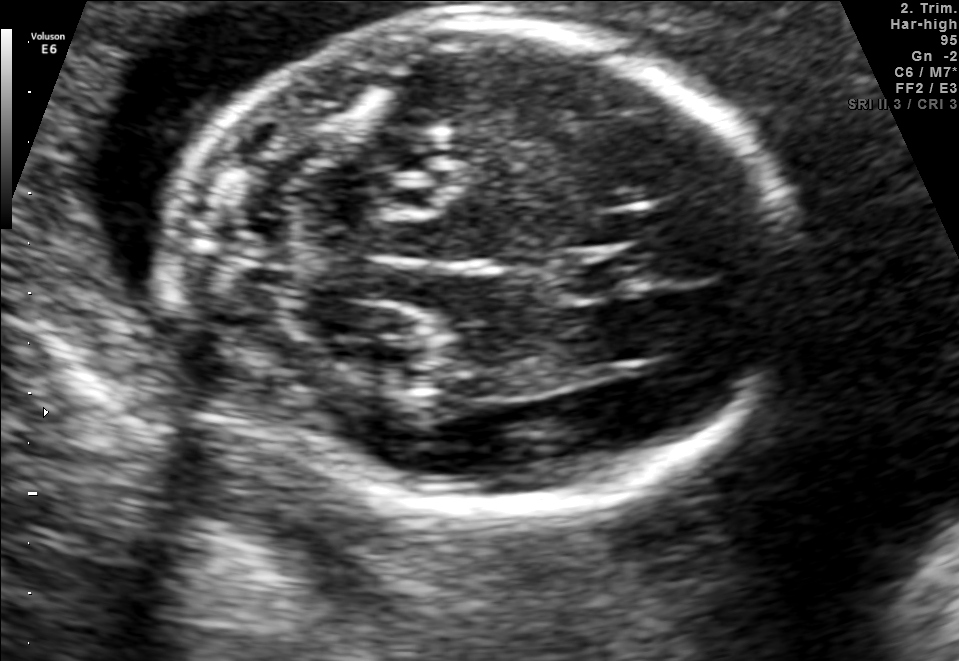
In this fetal brain, trans-cerebellum plane, give the bounding box of the cavum septum pellucidum.

[551,244,649,303]